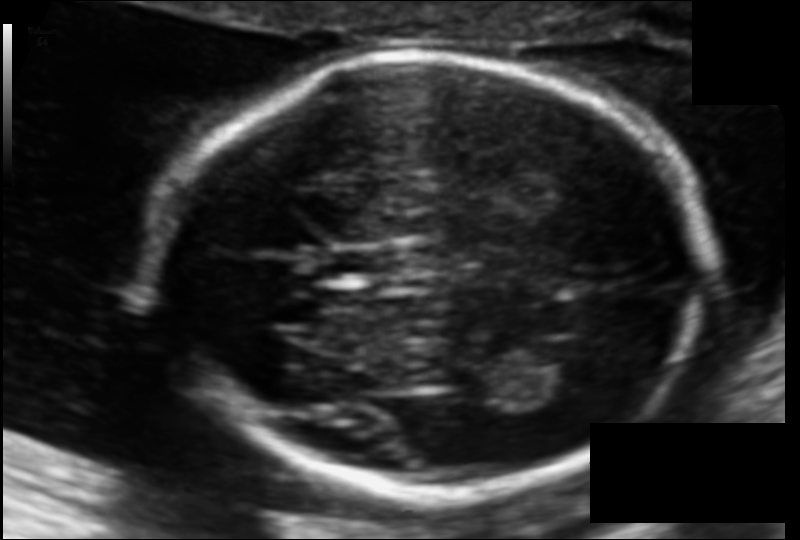
Fetal head ultrasound. Image width: 86.8 mm. Locate the lateral ventricle.

Lateral ventricle: [519,337,601,398]